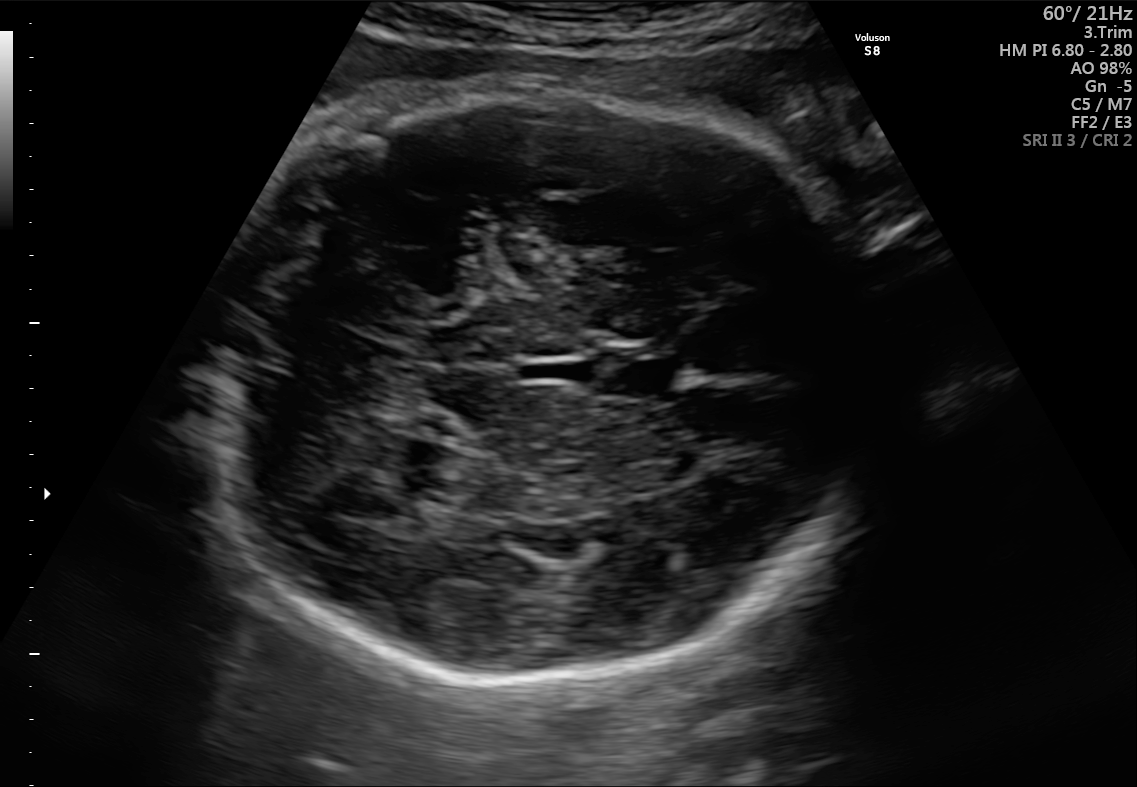
In this fetal brain, trans-cerebellum plane, give the bounding box of the cavum septum pellucidum.

[601,340,684,401]